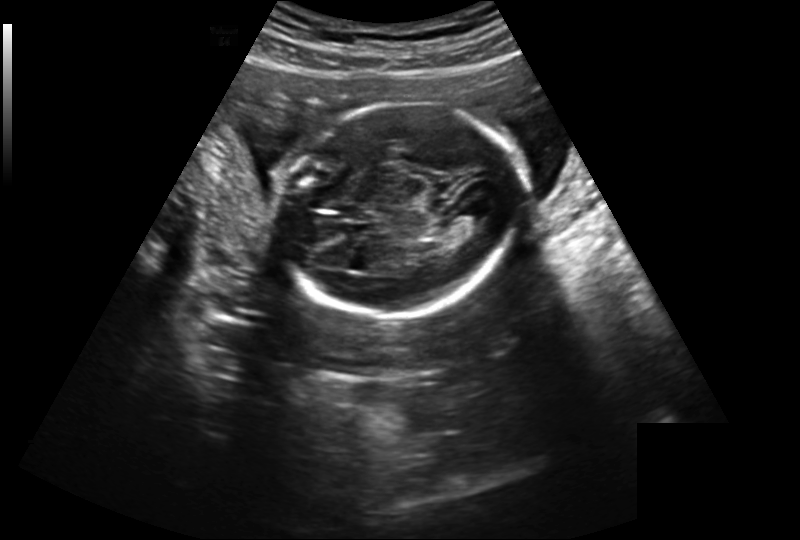
From this fetal ultrasound, estimate the head circumference (image width 191.4 mm).

Head circumference: 179.5 mm.